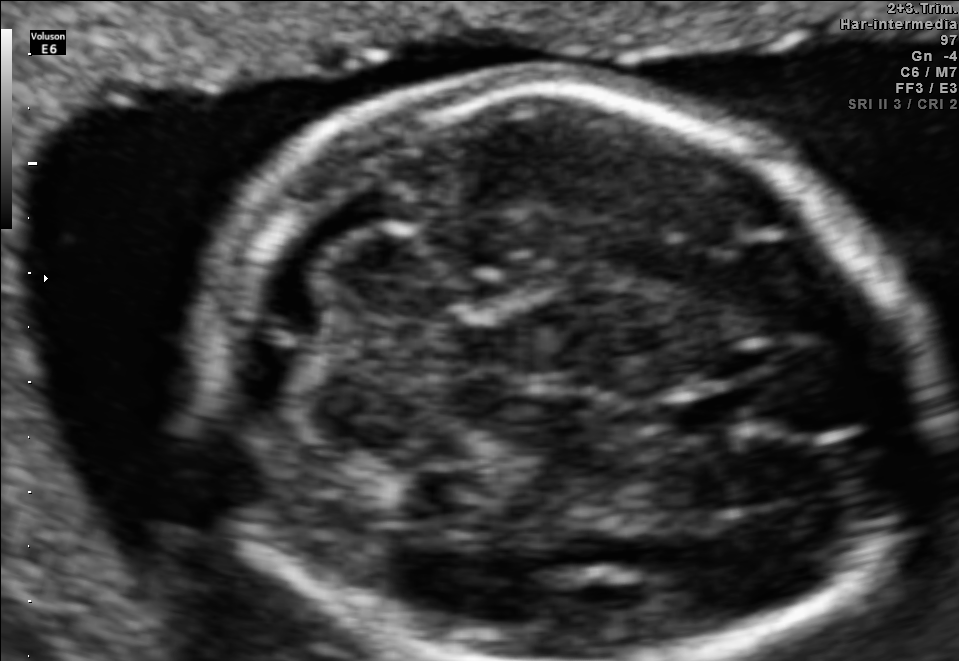
In this fetal brain, trans-cerebellum plane, give the bounding box of the fetal head.

[202,85,937,660]